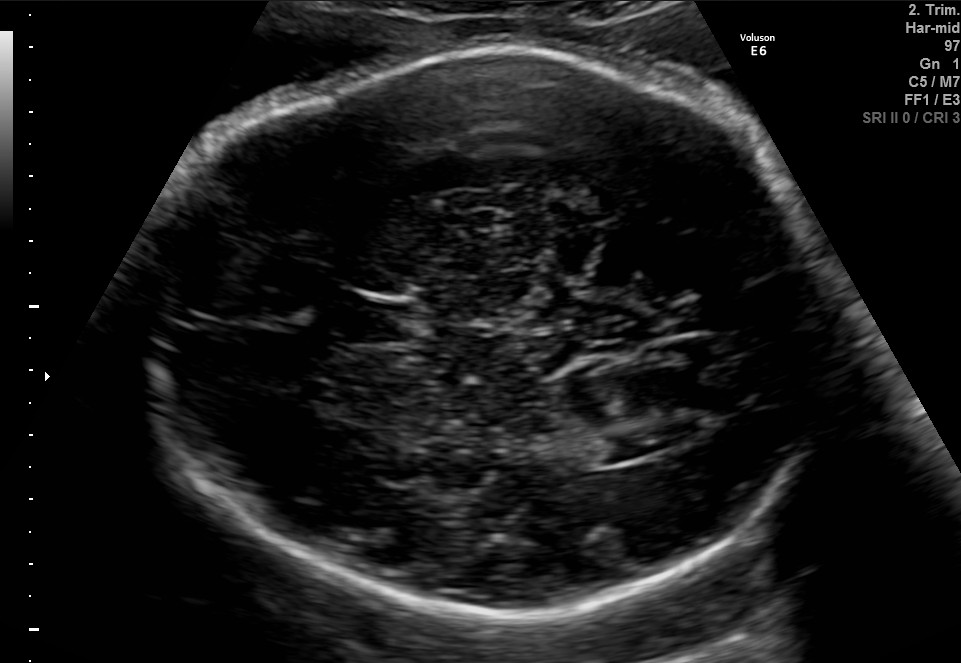
In this fetal brain, trans-ventricular plane, give the bounding box of the fetal head.

[138,55,845,620]